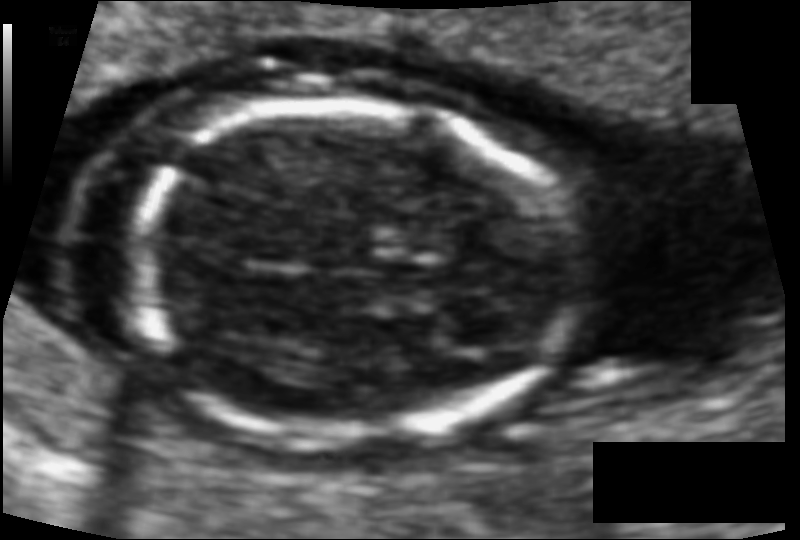
Fetal head ultrasound. Image width: 65.1 mm. Locate the fetal head and, if visible, the cavum septum pellucidum (CSP) and lateral ventricle (LV). Give bounding boxes as [x1,y1,x2,y2].

Head: [132,101,570,437]